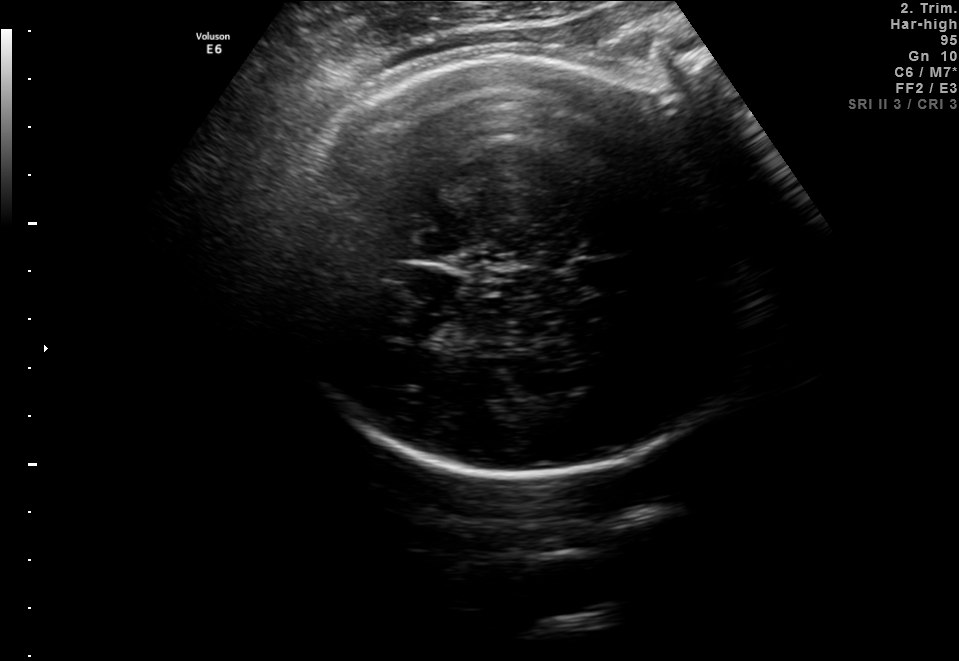
Fetal brain, trans-thalamic plane. Give [x1,y1,x2,y2] bounding boxes for each visible structure among: fetal head, CSP, LV.

Head: [277,56,758,473]